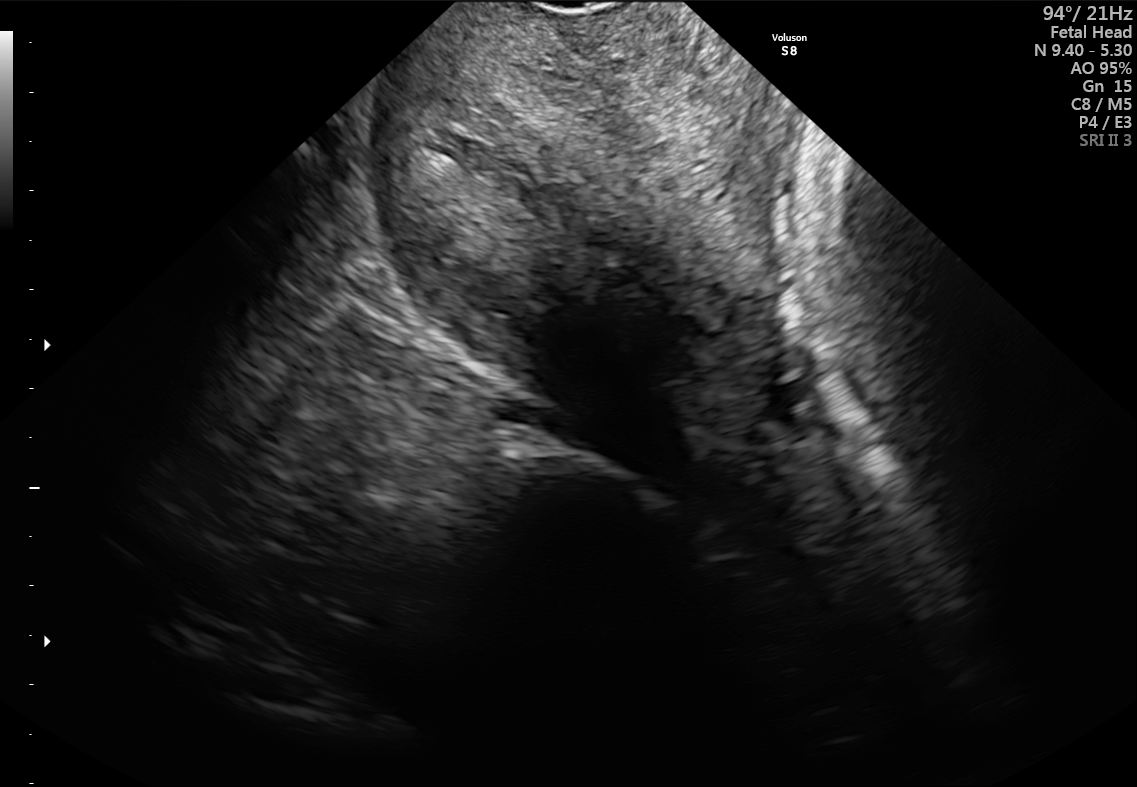
This is a 2D ultrasound frame. Does it show fetal abdomen, fetal brain, fetal femur, fetal thorax, maternal cervix, or other? If it's fetal brain and one of the three standard brain planes (trans-thalamic, trans-cerebellum, trans-ventricular), name which.

Maternal cervix